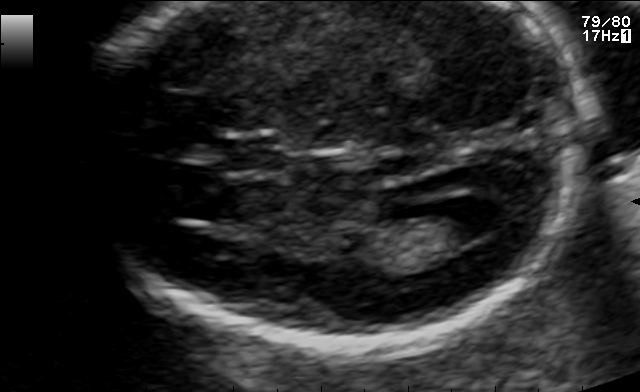
In this fetal brain, trans-ventricular plane, give the bounding box of the cavum septum pellucidum.

[222,135,280,172]